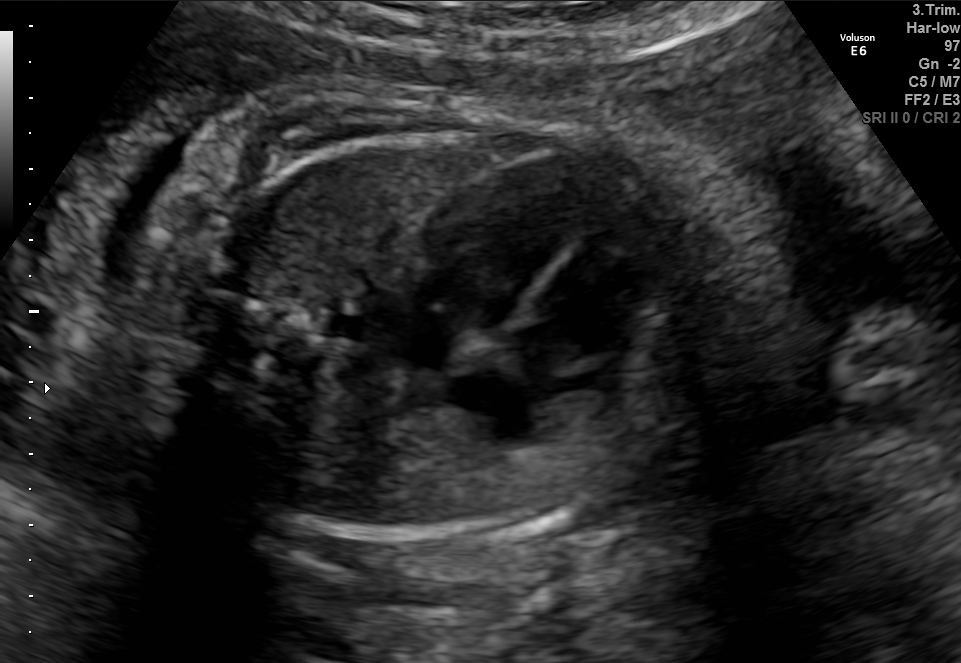
Identify the standard plane in this ultrasound image: fetal abdomen, fetal brain, fetal femur, fetal thorax, maternal cervix, or other. If it's fetal brain and one of the three standard brain planes (trans-thalamic, trans-cerebellum, trans-ventricular), name which.

Fetal thorax